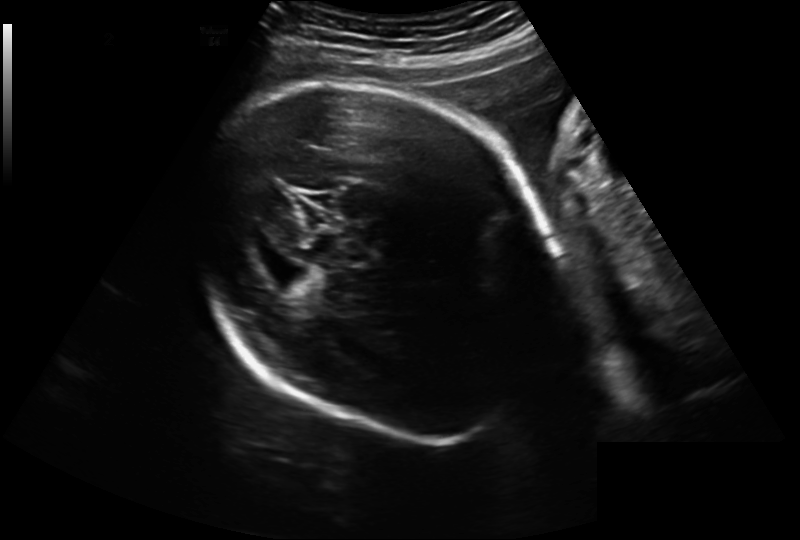
Fetal head ultrasound. Image width: 192.7 mm. Give [x1,y1,x2,y2] bounding boxes for each visible structure among: fetal head, CSP, LV.

Head: [196,78,559,445]